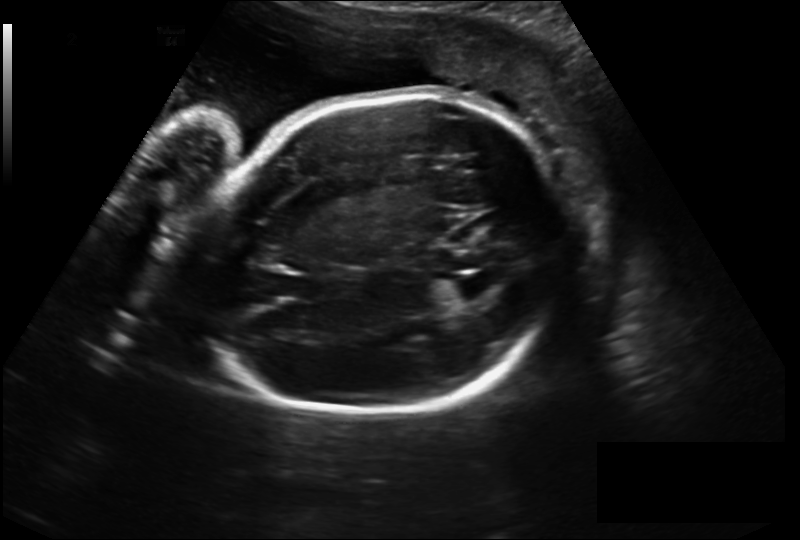
Fetal head ultrasound. Image width: 184.2 mm. Locate the fetal head and, if visible, the cavum septum pellucidum (CSP) and lateral ventricle (LV). Give bounding boxes as [x1,y1,x2,y2].

Head: [194,97,566,417]
Lateral ventricle: [449,267,501,306]